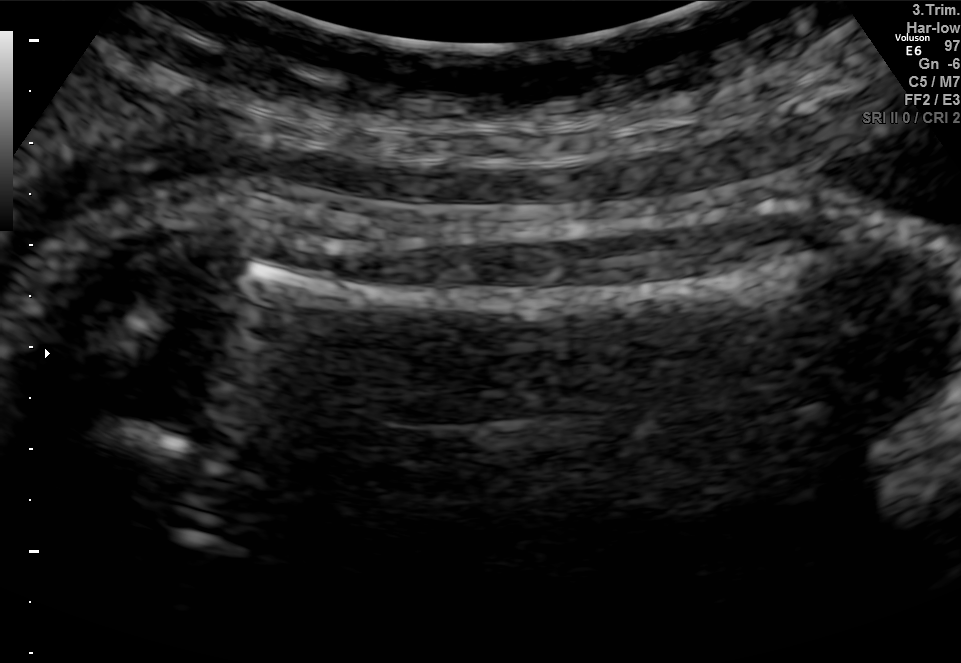
Identify the standard plane in this ultrasound image: fetal abdomen, fetal brain, fetal femur, fetal thorax, maternal cervix, or other. If it's fetal brain and one of the three standard brain planes (trans-thalamic, trans-cerebellum, trans-ventricular), name which.

Fetal femur